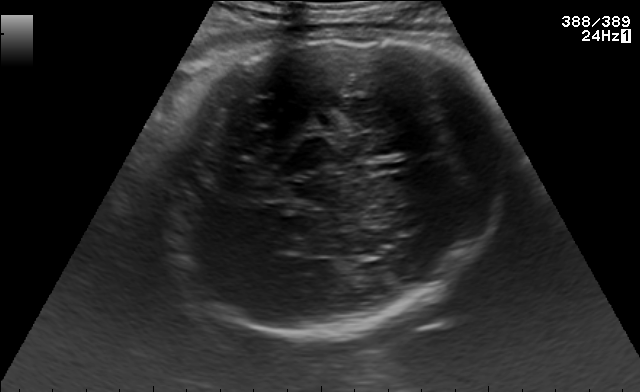
Fetal brain, trans-thalamic plane. Where is the fetal head?

Head bounding box: [152,28,508,336]